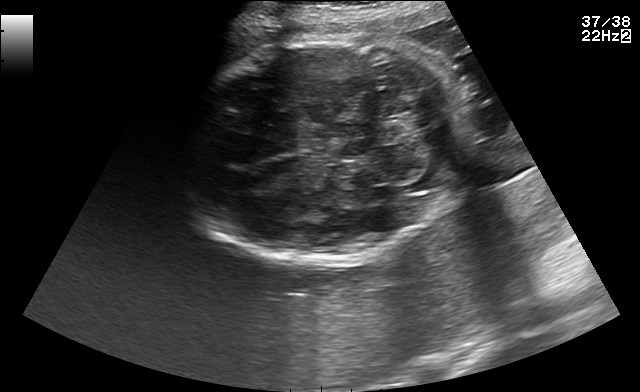
In this fetal brain, trans-cerebellum plane, give bounding boxes for the head outline, cavum septum pellucidum (CSP), and lateral ventricle (LV), where visible.

Head: [176,37,464,262]